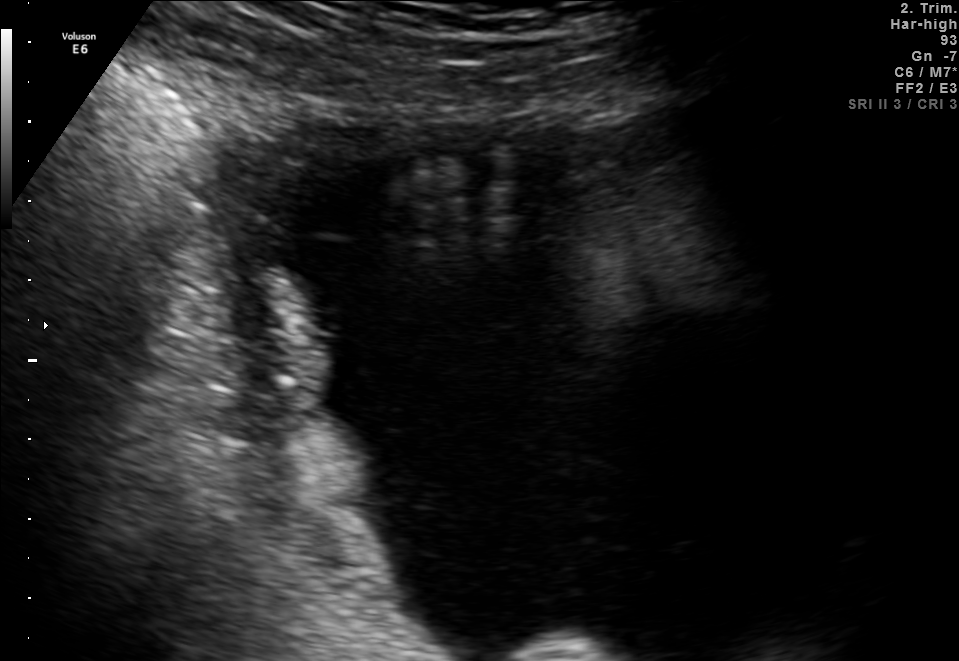
Classify this ultrasound image as one of these — fetal abdomen, fetal brain, fetal femur, fetal thorax, maternal cervix, or other. If it's fetal brain and one of the three standard brain planes (trans-thalamic, trans-cerebellum, trans-ventricular), name which.

Other